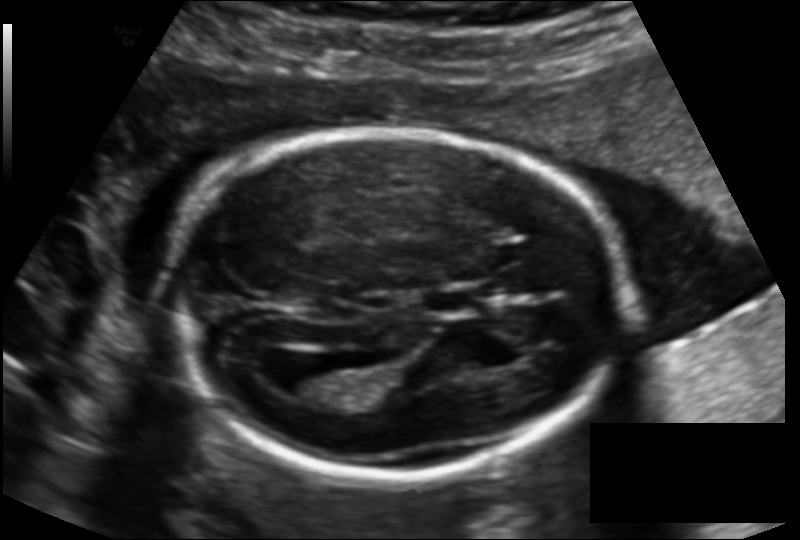
Fetal head ultrasound. Image width: 109.0 mm. Give [x1,y1,x2,y2] bounding boxes for each visible structure among: fetal head, CSP, LV.

Head: [165,130,630,475]
CSP: [421,287,477,315]
Lateral ventricle: [279,354,353,405]